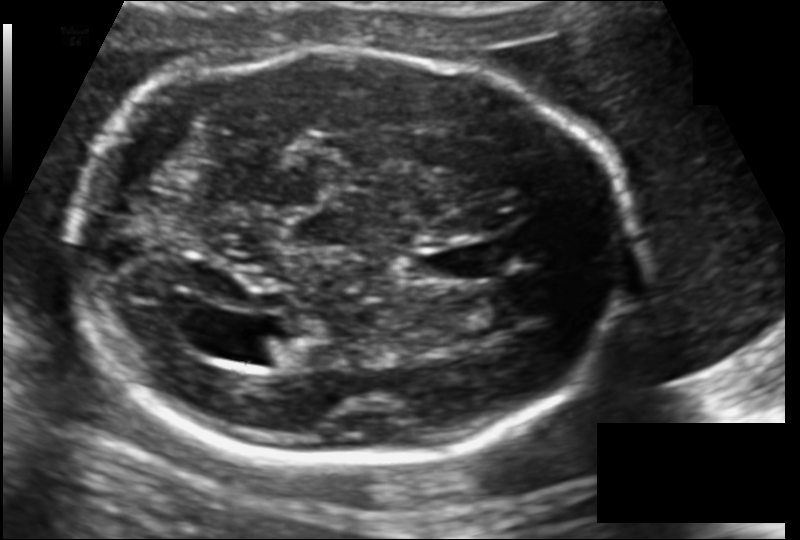
In this fetal head ultrasound, give the bounding box of the cavum septum pellucidum. Image width: 110.0 mm.

[416,238,501,288]